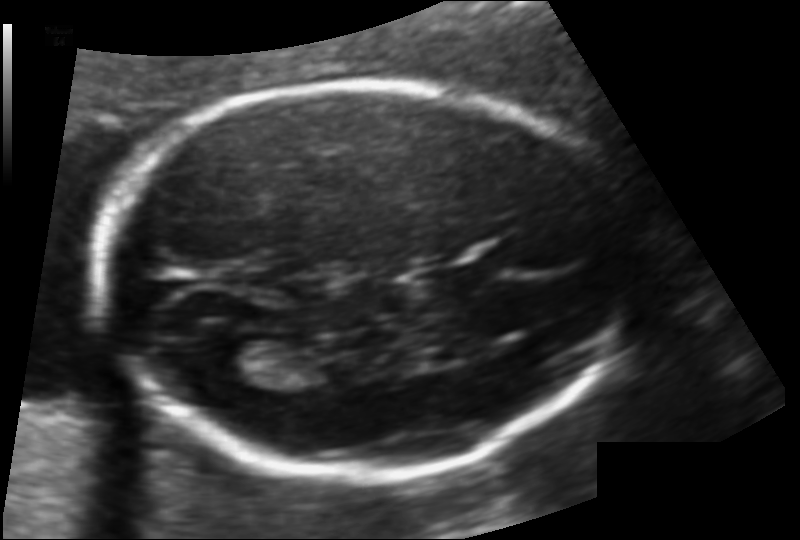
What is the fetal head circumference? Image width is 93.3 mm.

177.9 mm